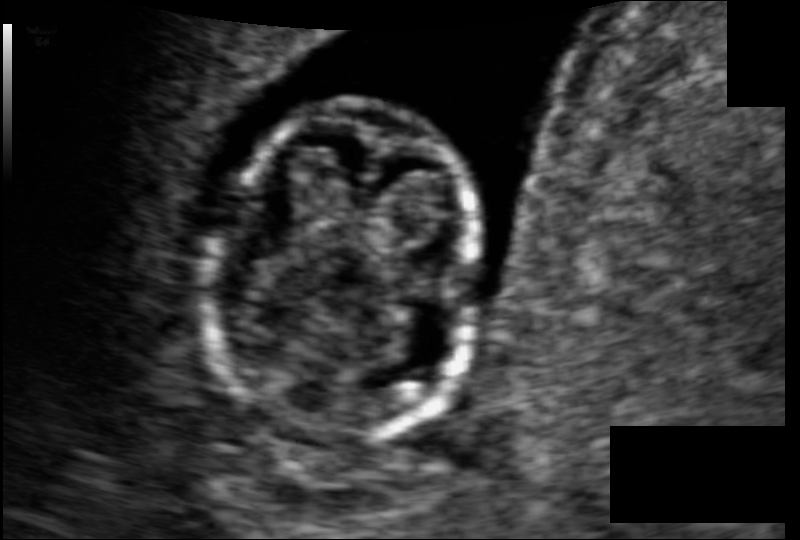
In this fetal head ultrasound, give the bounding box of the fetal head. Image width: 59.1 mm.

[212,103,478,440]